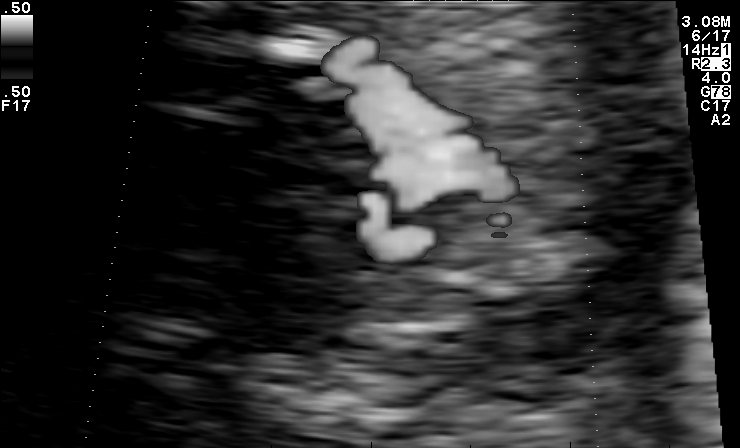
Classify this ultrasound image as one of these — fetal abdomen, fetal brain, fetal femur, fetal thorax, maternal cervix, or other. If it's fetal brain and one of the three standard brain planes (trans-thalamic, trans-cerebellum, trans-ventricular), name which.

Other